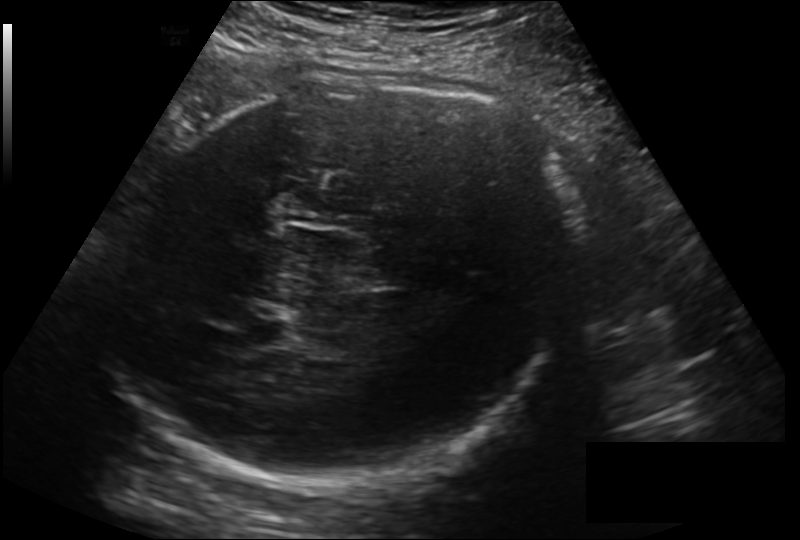
Measure the fetal head circumference shown in this ultrasound image. Image width: 168.5 mm.

Head circumference: 299.2 mm.